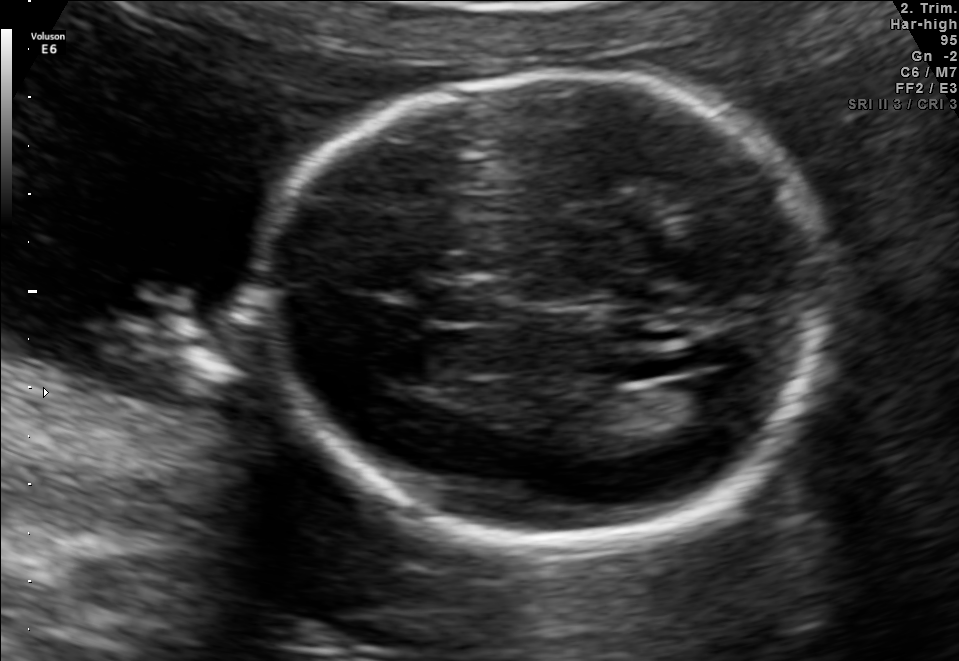
Fetal brain, trans-ventricular plane. Locate the fetal head.

Head: [244,65,855,556]